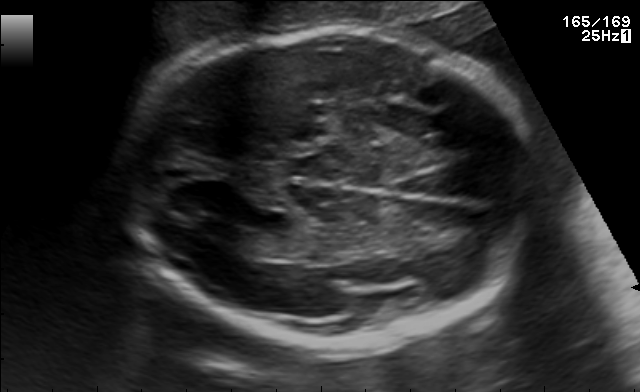
Fetal brain, trans-ventricular plane. Locate the fetal head.

Head: [114,23,547,350]